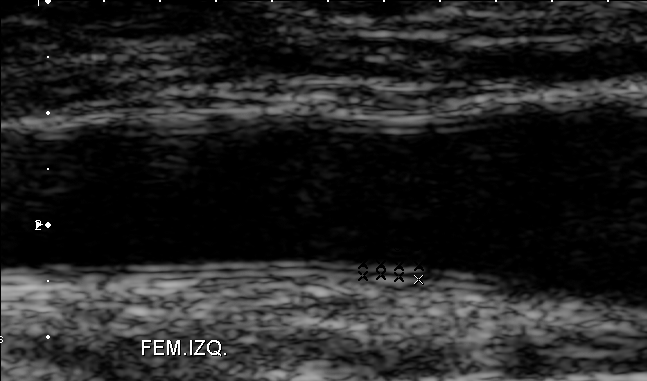
Identify the standard plane in this ultrasound image: fetal abdomen, fetal brain, fetal femur, fetal thorax, maternal cervix, or other. If it's fetal brain and one of the three standard brain planes (trans-thalamic, trans-cerebellum, trans-ventricular), name which.

Other